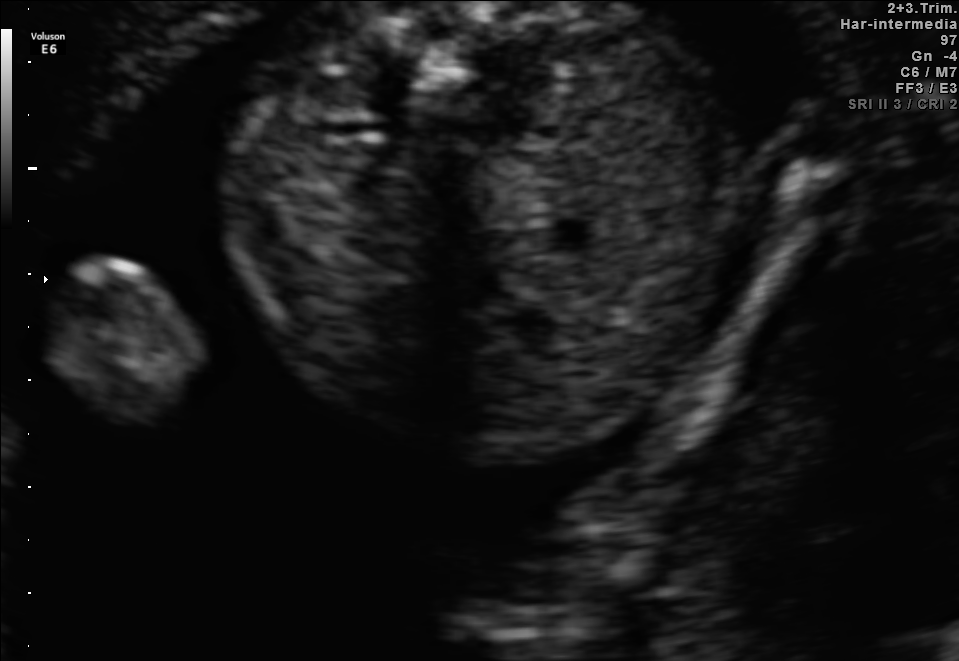
This is a 2D ultrasound frame. Does it show fetal abdomen, fetal brain, fetal femur, fetal thorax, maternal cervix, or other? If it's fetal brain and one of the three standard brain planes (trans-thalamic, trans-cerebellum, trans-ventricular), name which.

Fetal abdomen